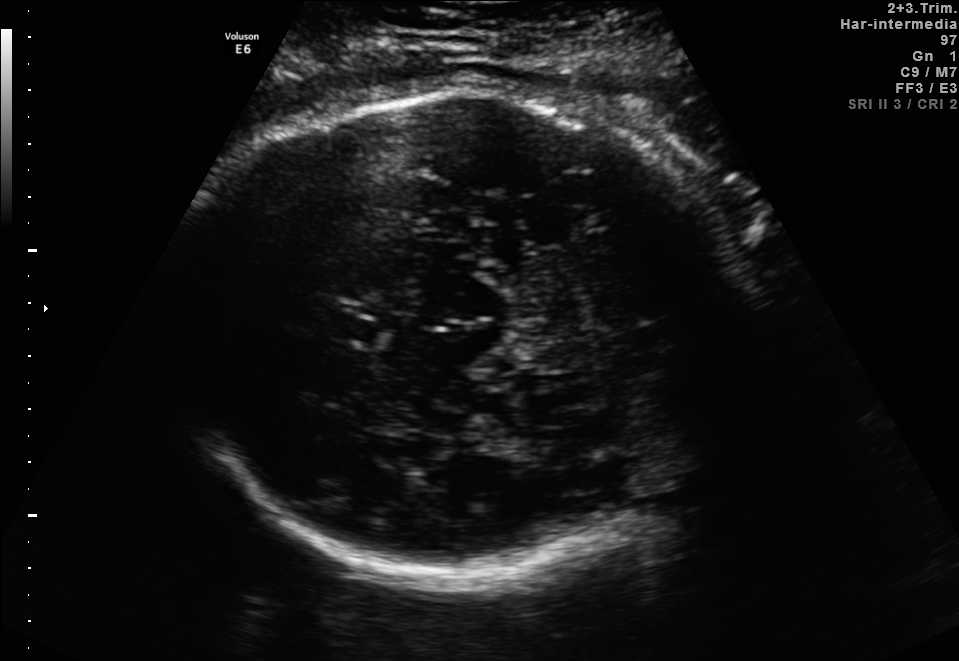
Fetal brain, trans-thalamic plane. Locate the fetal head and, if visible, the cavum septum pellucidum (CSP) and lateral ventricle (LV). Give bounding boxes as [x1,y1,x2,y2].

Head: [164,87,753,574]
CSP: [329,313,378,344]